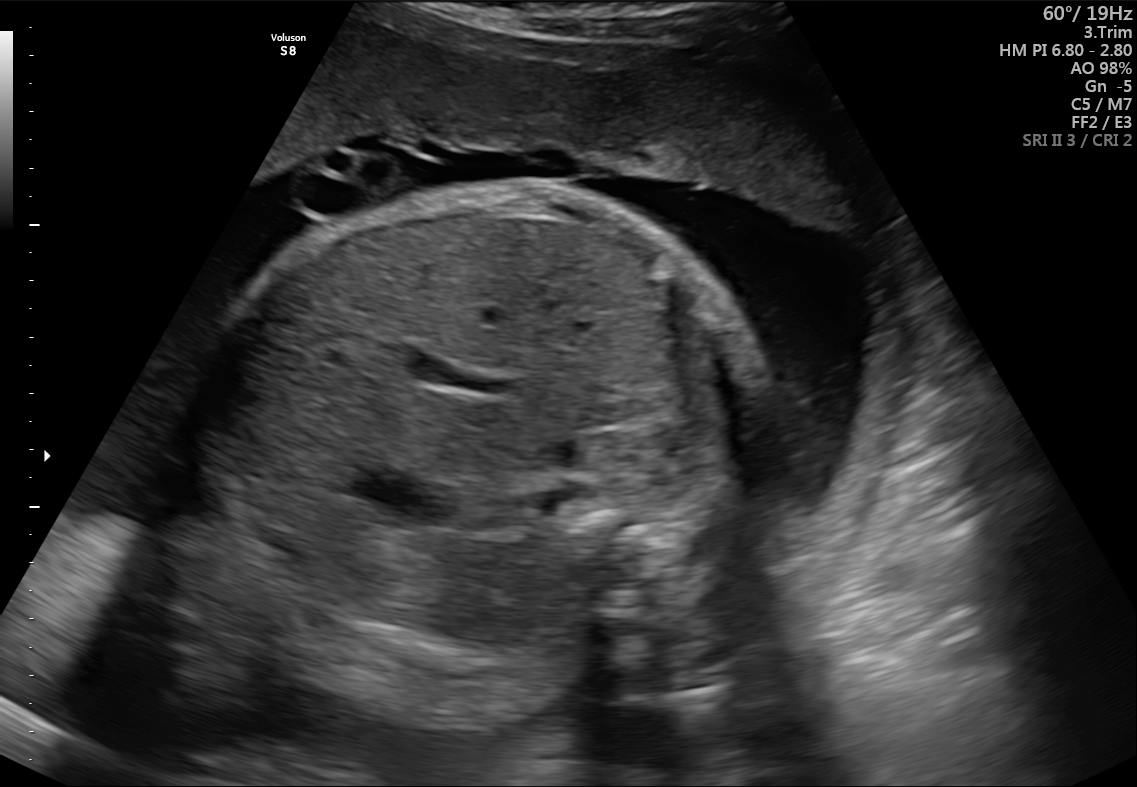
This is a 2D ultrasound frame. Does it show fetal abdomen, fetal brain, fetal femur, fetal thorax, maternal cervix, or other? If it's fetal brain and one of the three standard brain planes (trans-thalamic, trans-cerebellum, trans-ventricular), name which.

Fetal abdomen